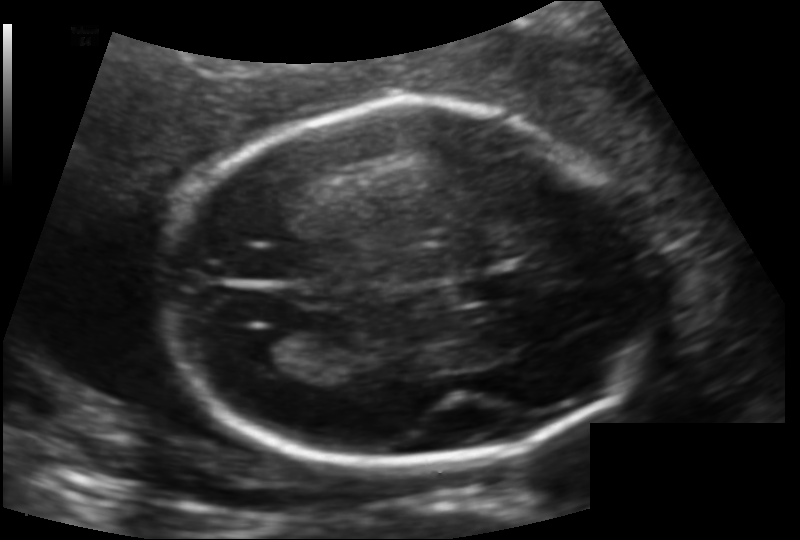
In this fetal head ultrasound, give the bounding box of the fetal head. Image width: 106.2 mm.

[156,107,654,464]